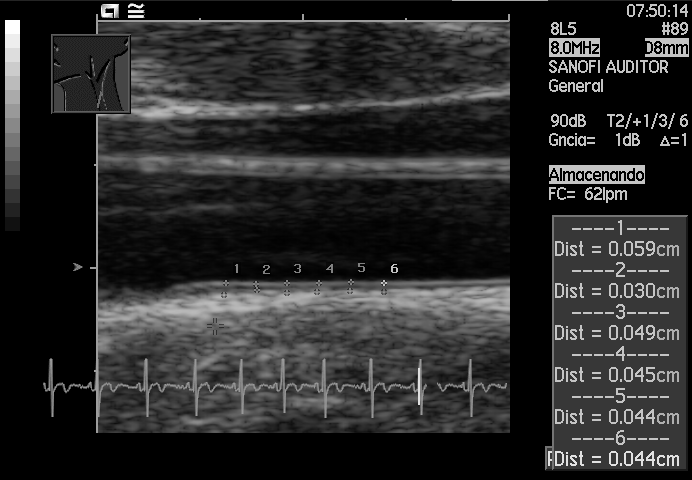
This is a 2D ultrasound frame. Does it show fetal abdomen, fetal brain, fetal femur, fetal thorax, maternal cervix, or other? If it's fetal brain and one of the three standard brain planes (trans-thalamic, trans-cerebellum, trans-ventricular), name which.

Other